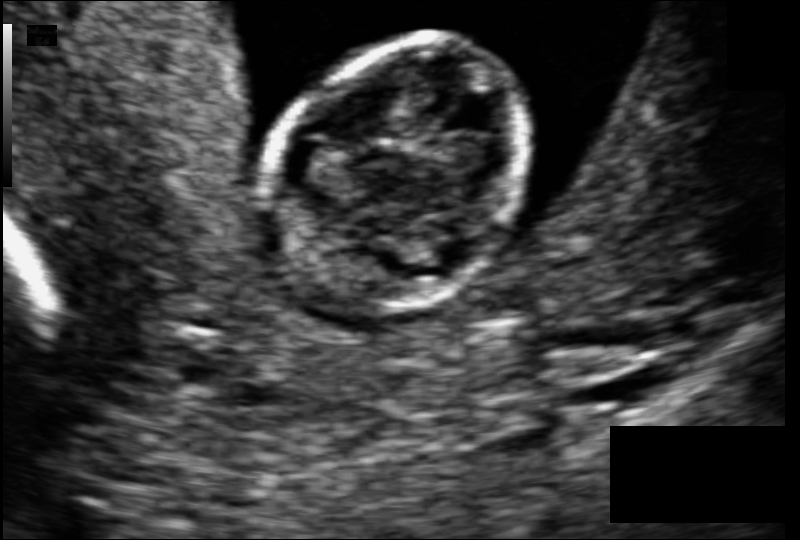
Fetal head ultrasound. Image width: 63.6 mm. Locate the fetal head and, if visible, the cavum septum pellucidum (CSP) and lateral ventricle (LV). Give bounding boxes as [x1,y1,x2,y2].

Head: [266,41,532,315]